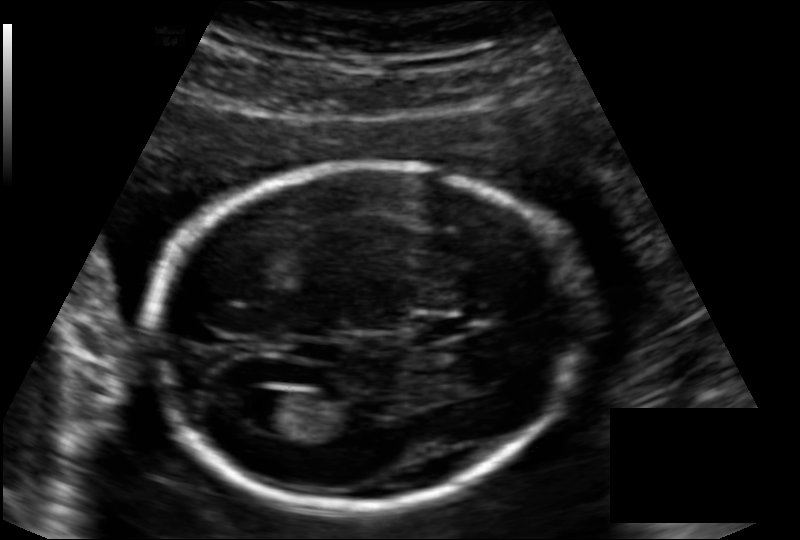
Fetal head ultrasound. Image width: 108.5 mm. Locate the fetal head.

Head: [148,162,578,504]